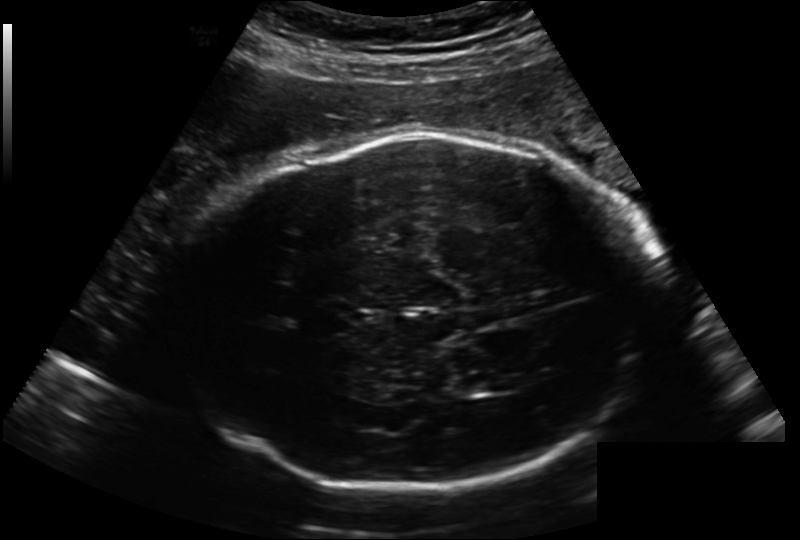
Measure the fetal head circumference shown in this ultrasound image. Image width: 177.3 mm.

Head circumference: 299.8 mm.